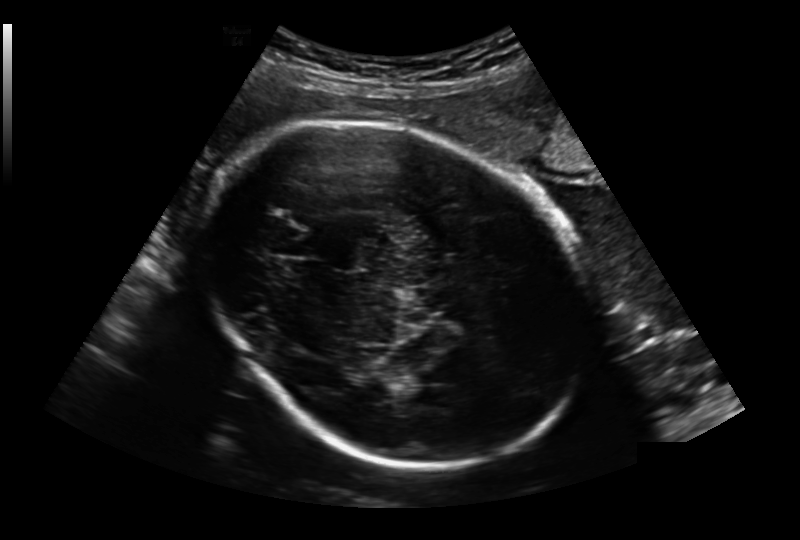
Fetal head ultrasound. Image width: 188.7 mm. Locate the fetal head.

Head: [202,121,593,465]